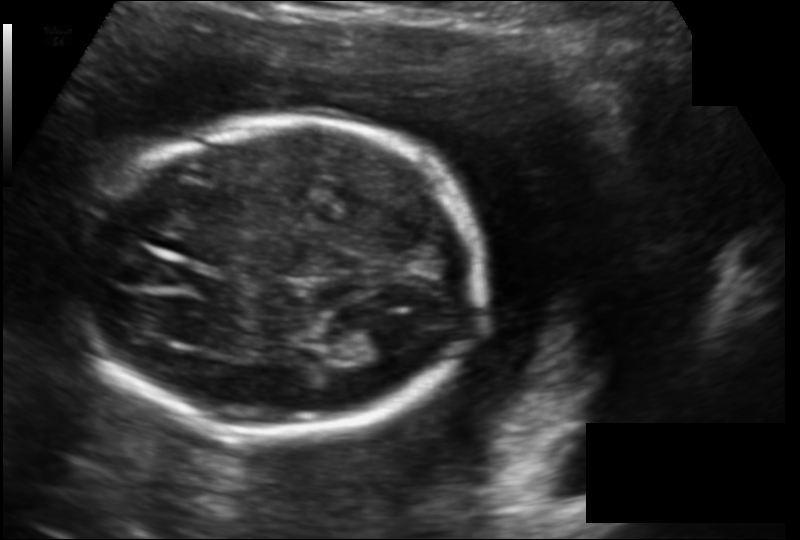
What is the fetal head circumference? Image width is 113.3 mm.

165.2 mm